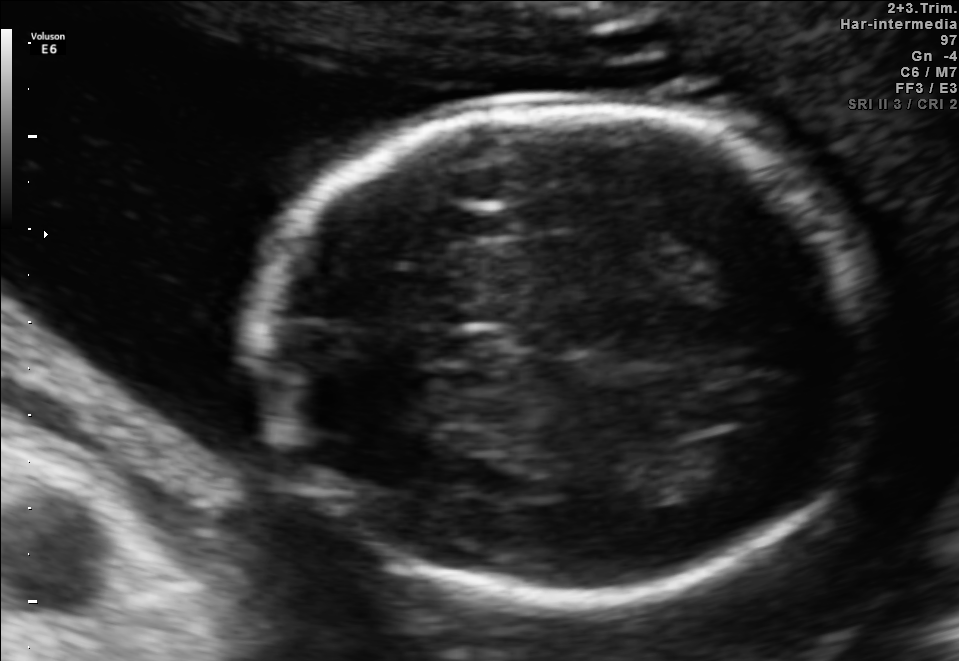
In this fetal brain, trans-ventricular plane, give the bounding box of the cavum septum pellucidum.

[426,331,508,367]